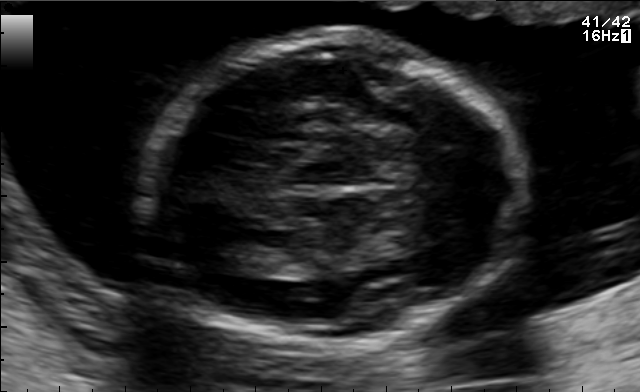
In this fetal brain, trans-thalamic plane, give bounding boxes for the head outline, cavum septum pellucidum (CSP), and lateral ventricle (LV), where visible.

Head: [136,35,529,351]